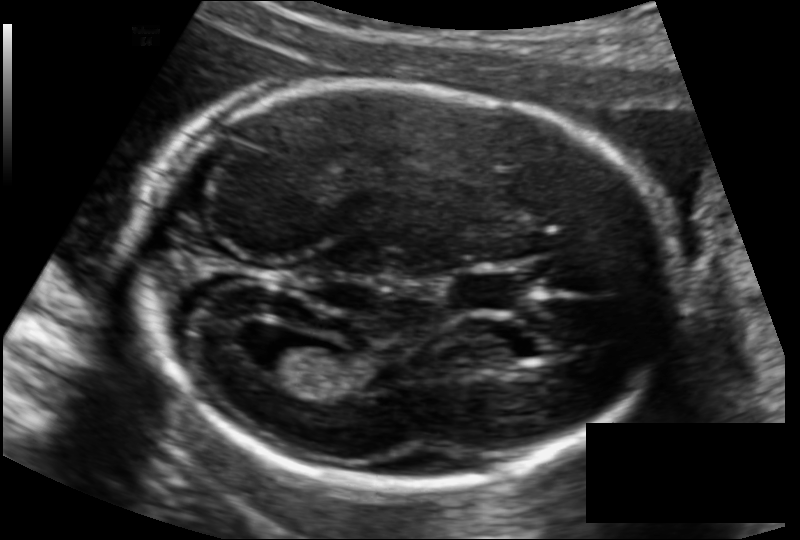
In this fetal head ultrasound, give the bounding box of the fetal head. Image width: 97.7 mm.

[138,87,669,484]